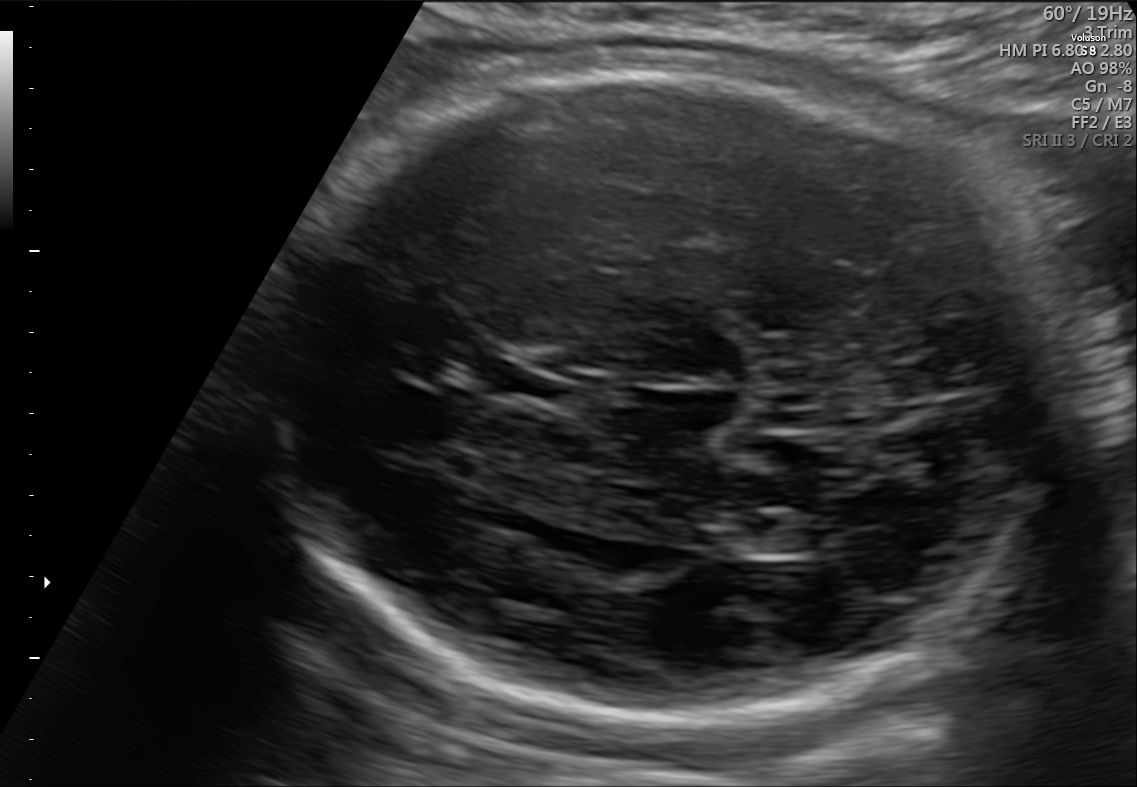
In this fetal brain, trans-ventricular plane, give the bounding box of the fetal head.

[260,56,1100,733]